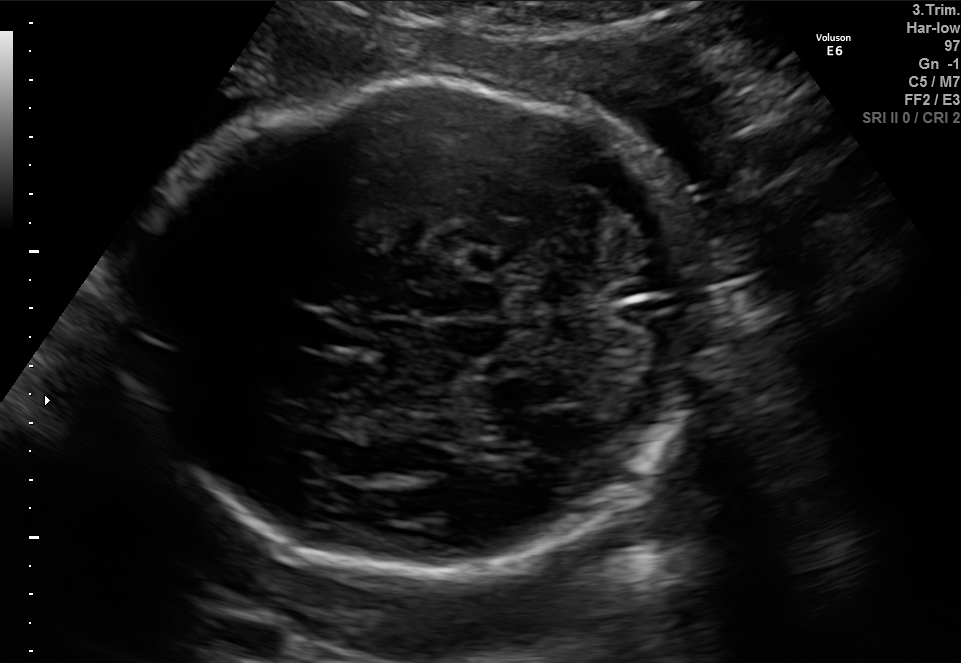
Fetal brain, trans-cerebellum plane. Locate the fetal head and, if visible, the cavum septum pellucidum (CSP) and lateral ventricle (LV). Give bounding boxes as [x1,y1,x2,y2].

Head: [126,77,698,578]